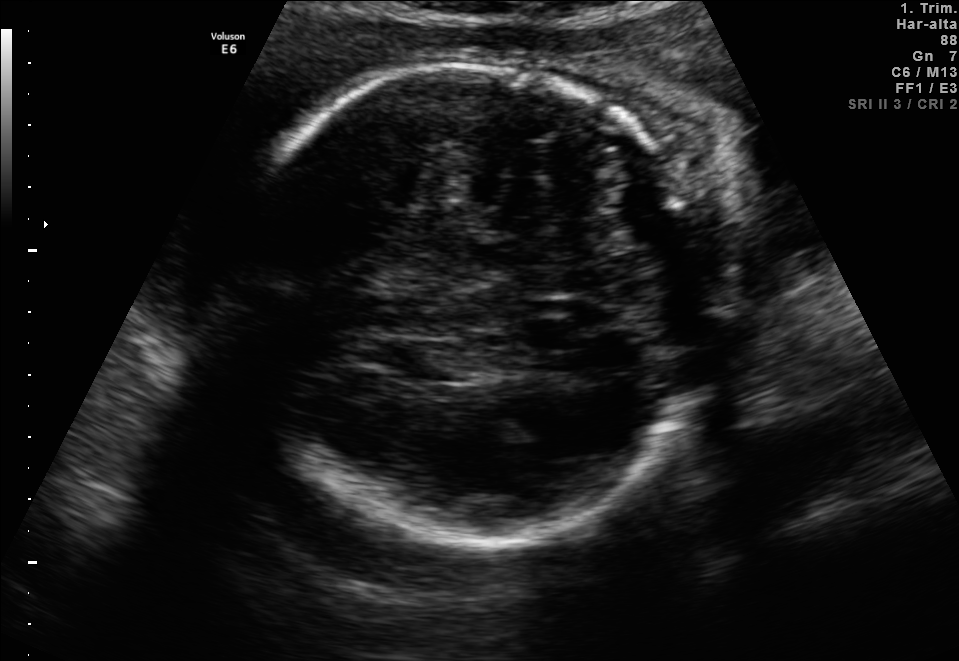
Fetal brain, trans-thalamic plane. Locate the fetal head.

Head: [227,63,708,544]